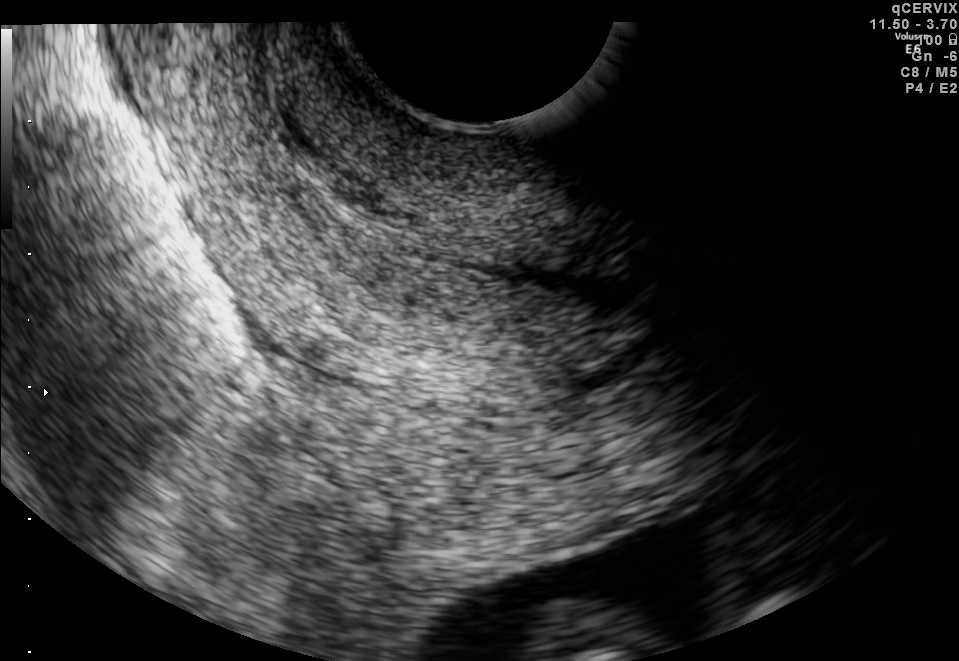
Classify this ultrasound image as one of these — fetal abdomen, fetal brain, fetal femur, fetal thorax, maternal cervix, or other. If it's fetal brain and one of the three standard brain planes (trans-thalamic, trans-cerebellum, trans-ventricular), name which.

Maternal cervix